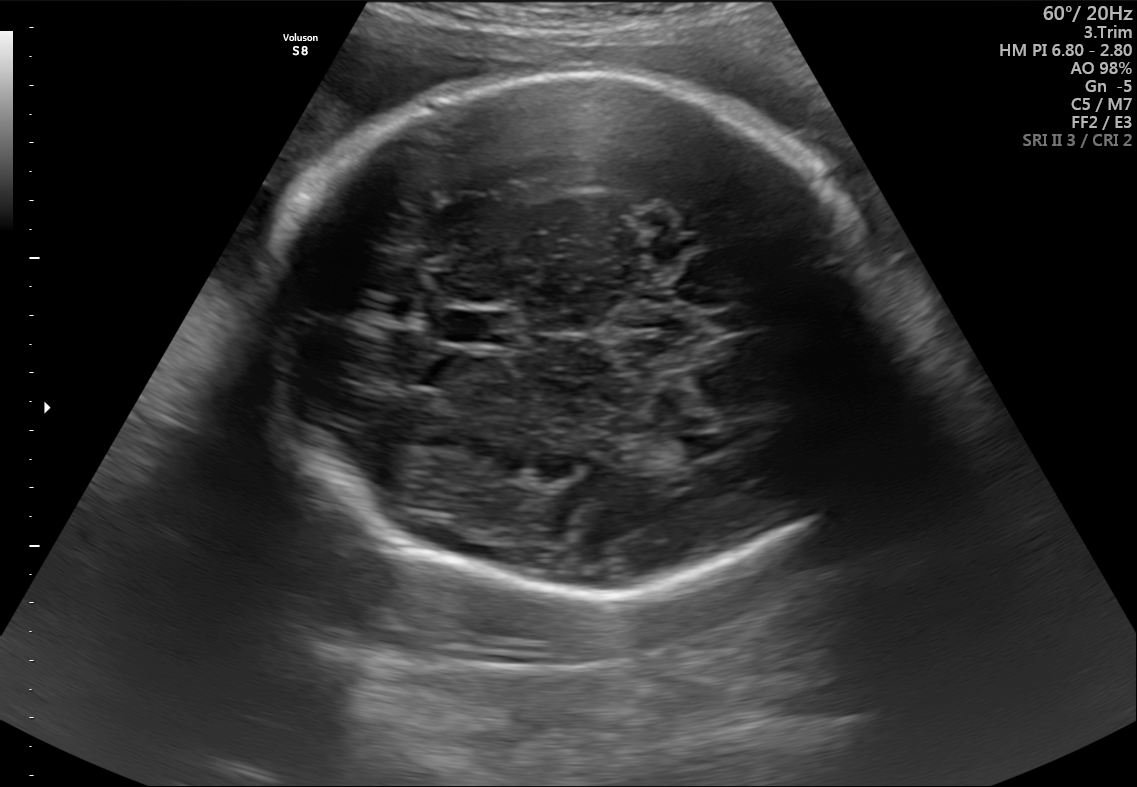
Fetal brain, trans-thalamic plane. Where is the lateral ventricle?

Lateral ventricle bounding box: [669,433,710,463]